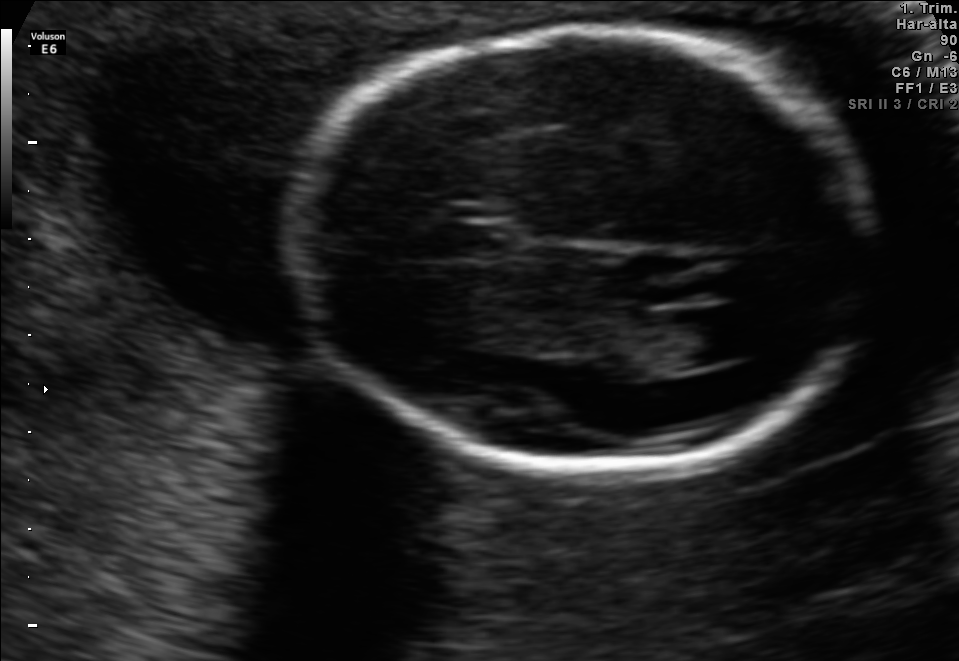
In this fetal brain, trans-ventricular plane, give bounding boxes for the head outline, cavum septum pellucidum (CSP), and lateral ventricle (LV), where visible.

Head: [281,23,888,476]
CSP: [422,224,518,259]
Lateral ventricle: [651,300,763,375]